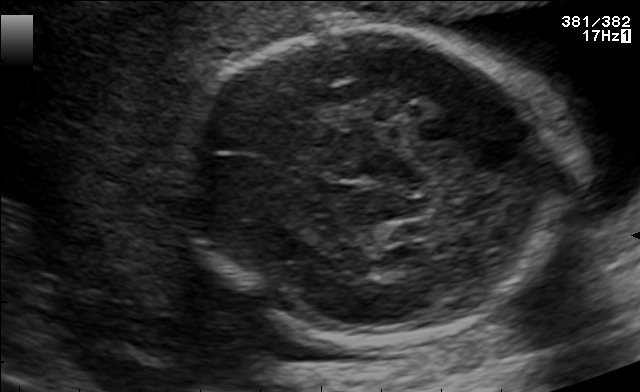
Fetal brain, trans-thalamic plane. Give [x1,y1,x2,y2] bounding boxes for each visible structure among: fetal head, CSP, LV.

Head: [180,26,557,342]